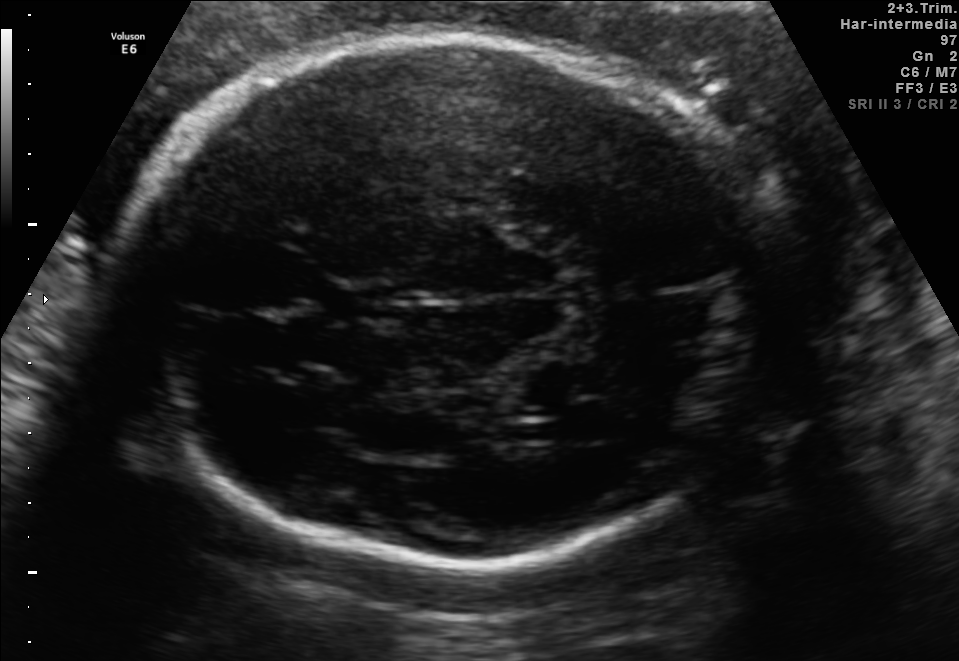
Fetal brain, trans-thalamic plane. Give [x1,y1,x2,y2] bounding boxes for each visible structure among: fetal head, CSP, LV.

Head: [114,38,779,563]
CSP: [322,280,392,324]
Lateral ventricle: [529,414,585,445]